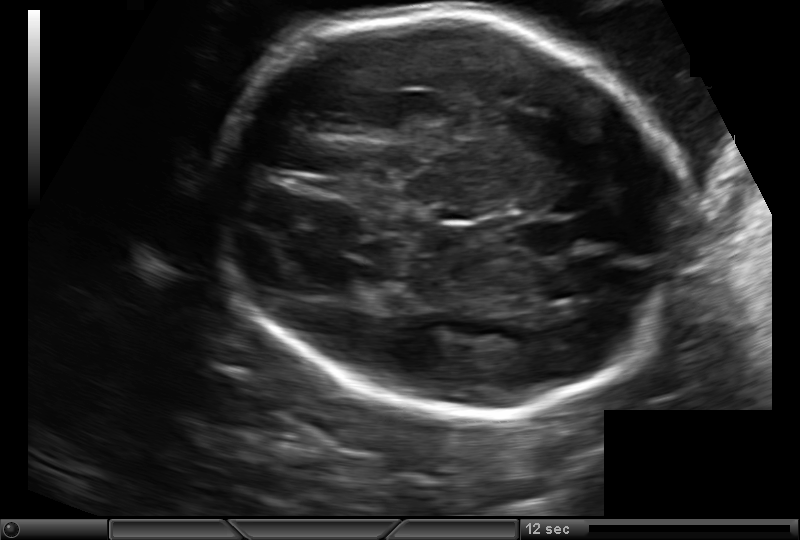
In this fetal head ultrasound, give bounding boxes for the head outline, cavum septum pellucidum (CSP), and lateral ventricle (LV), where visible. Image width: 137.2 mm.

Head: [216,14,689,415]